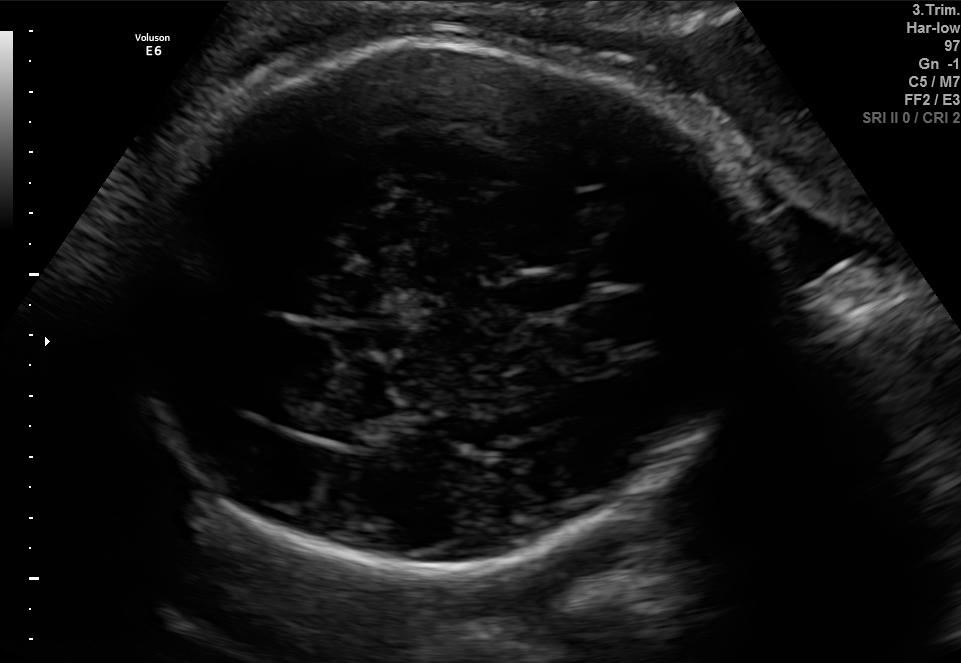
Which standard ultrasound plane is shown: fetal abdomen, fetal brain, fetal femur, fetal thorax, maternal cervix, or other? If it's fetal brain and one of the three standard brain planes (trans-thalamic, trans-cerebellum, trans-ventricular), name which.

Fetal brain (trans-ventricular plane)